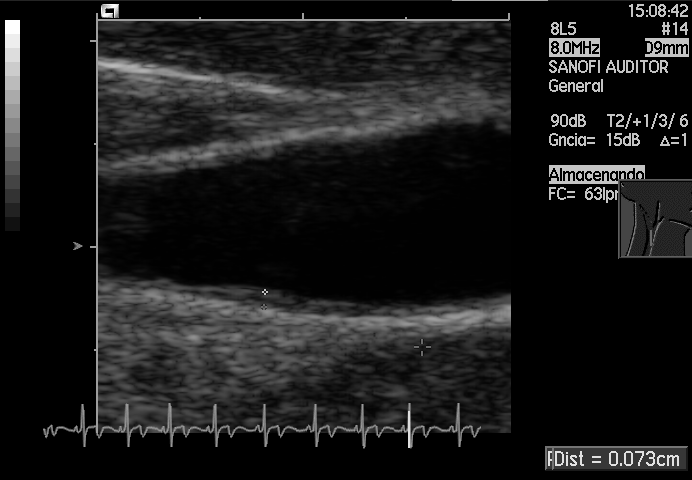
Classify this ultrasound image as one of these — fetal abdomen, fetal brain, fetal femur, fetal thorax, maternal cervix, or other. If it's fetal brain and one of the three standard brain planes (trans-thalamic, trans-cerebellum, trans-ventricular), name which.

Other